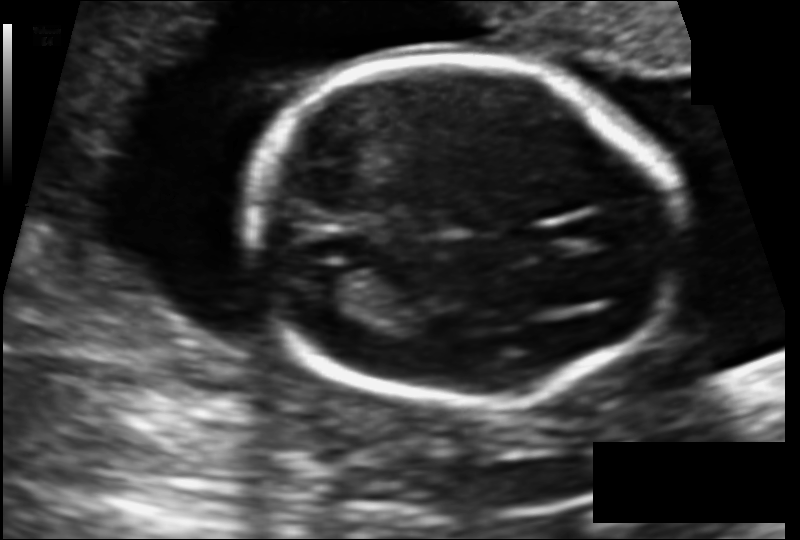
Fetal head ultrasound. Image width: 96.7 mm. Give [x1,y1,x2,y2] bounding boxes for each visible structure among: fetal head, CSP, LV.

Head: [244,59,674,403]
Lateral ventricle: [315,266,382,304]